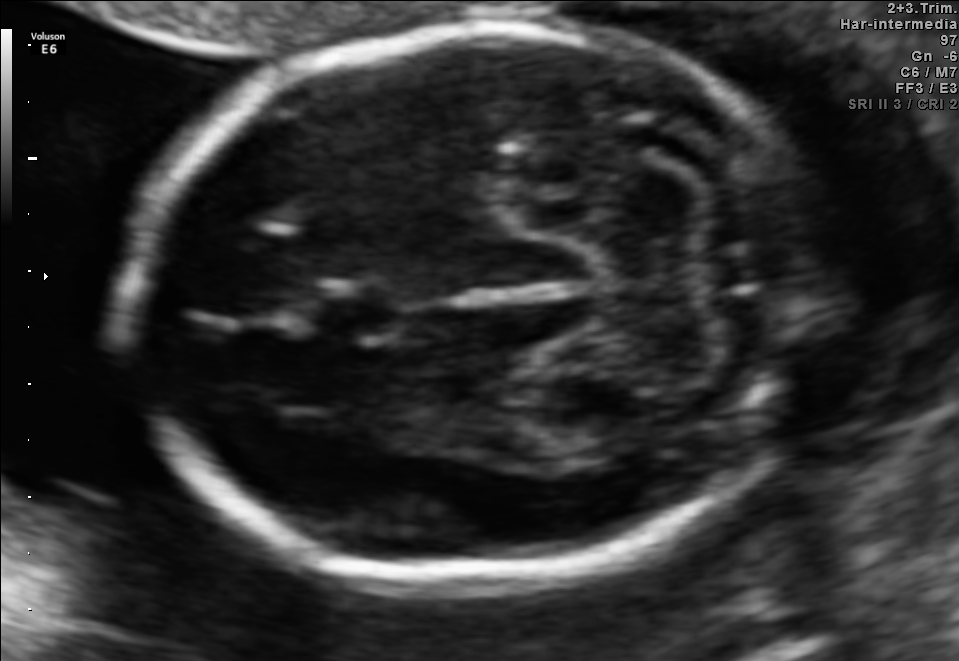
Fetal brain, trans-cerebellum plane. Locate the fetal head.

Head: [124,20,817,583]